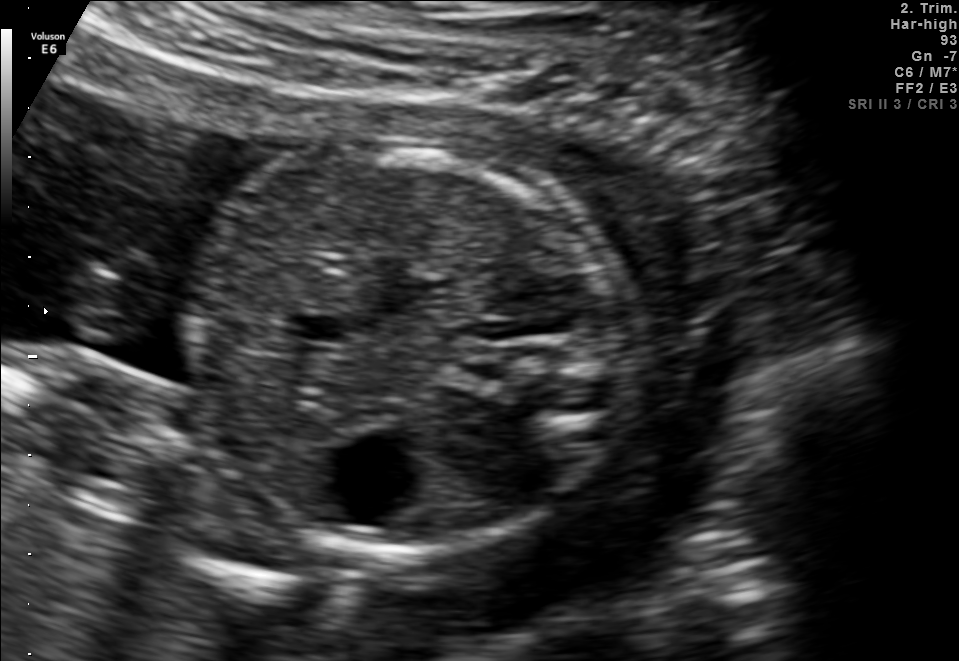
This is a 2D ultrasound frame. Does it show fetal abdomen, fetal brain, fetal femur, fetal thorax, maternal cervix, or other? If it's fetal brain and one of the three standard brain planes (trans-thalamic, trans-cerebellum, trans-ventricular), name which.

Fetal abdomen